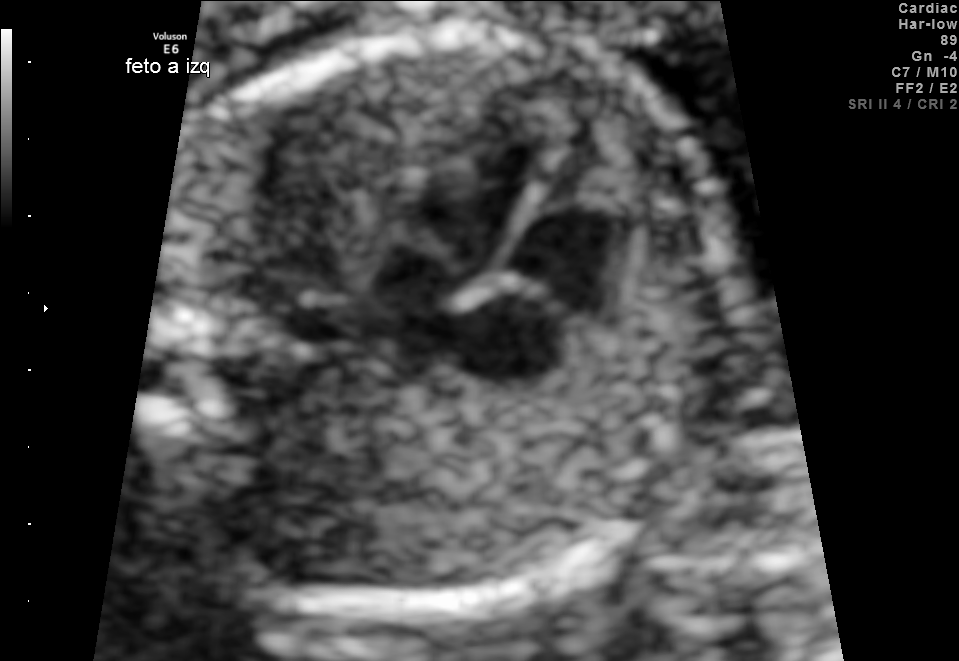
This is a 2D ultrasound frame. Does it show fetal abdomen, fetal brain, fetal femur, fetal thorax, maternal cervix, or other? If it's fetal brain and one of the three standard brain planes (trans-thalamic, trans-cerebellum, trans-ventricular), name which.

Fetal thorax